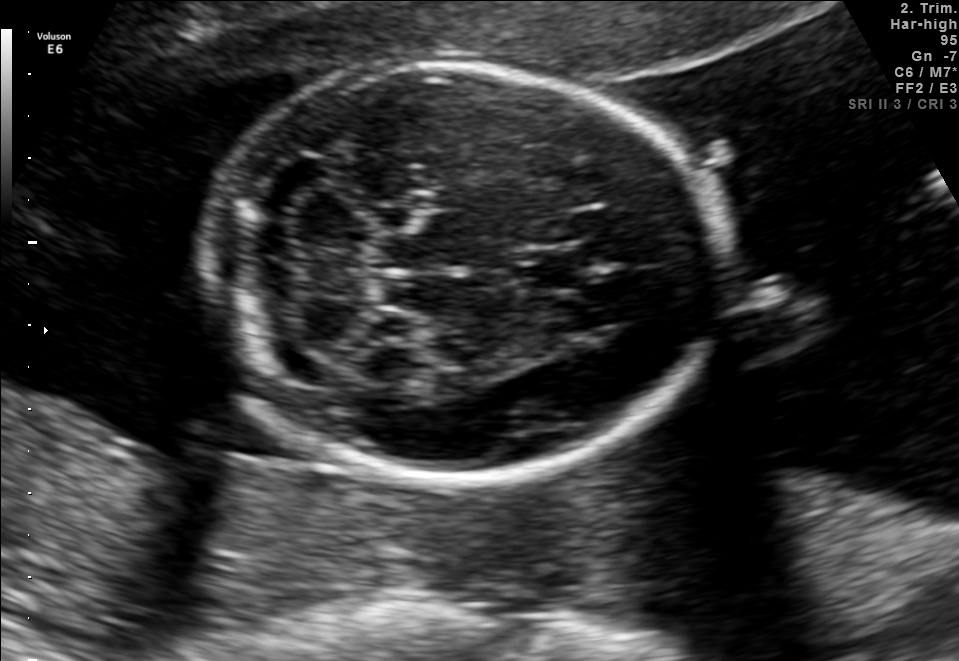
In this fetal brain, trans-cerebellum plane, give the bounding box of the fetal head.

[207,68,724,481]